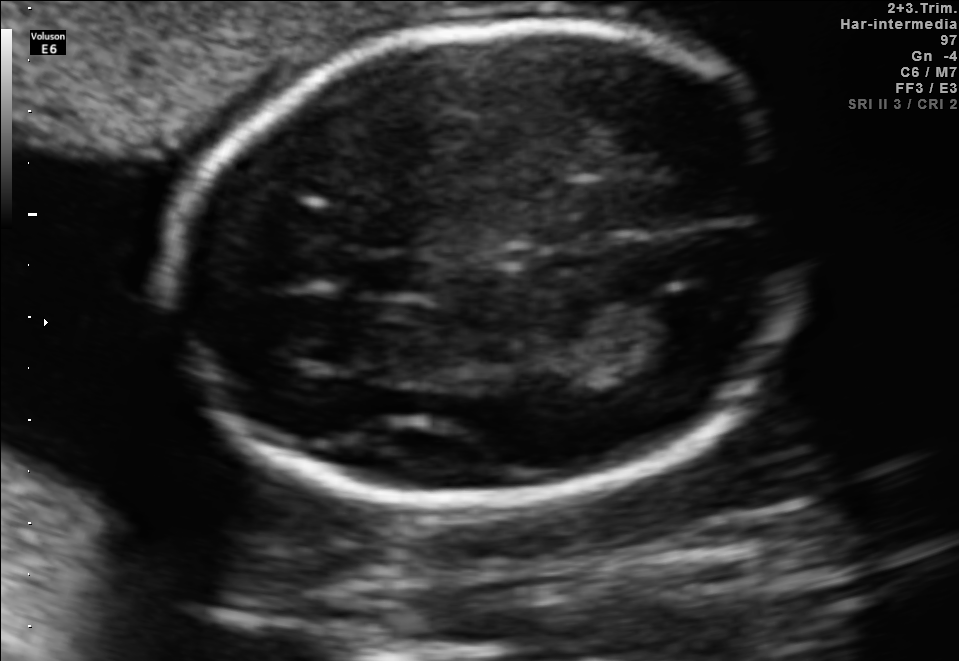
Which standard ultrasound plane is shown: fetal abdomen, fetal brain, fetal femur, fetal thorax, maternal cervix, or other? If it's fetal brain and one of the three standard brain planes (trans-thalamic, trans-cerebellum, trans-ventricular), name which.

Fetal brain (trans-thalamic plane)